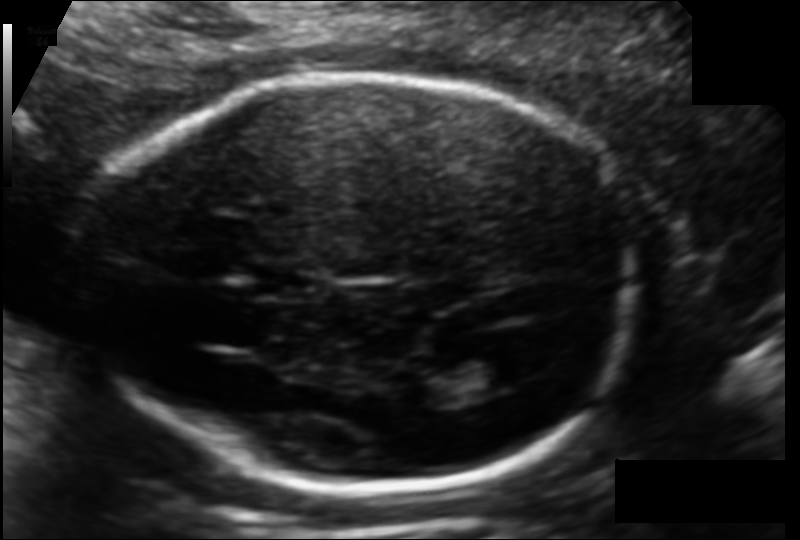
Fetal head ultrasound. Image width: 90.5 mm. Where is the cavum septum pellucidum?

CSP bounding box: [251,265,317,298]